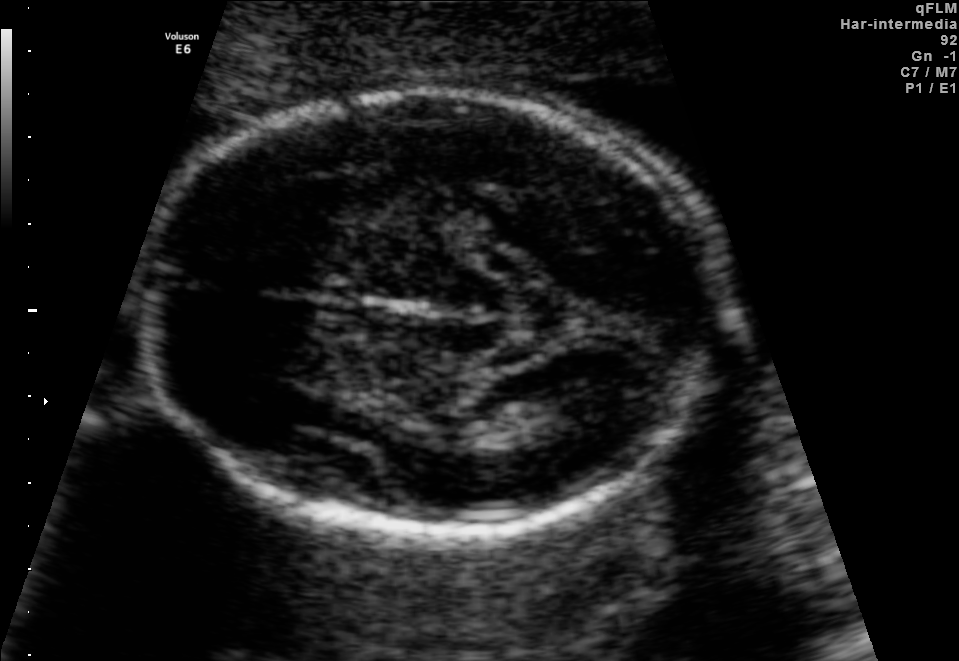
Fetal brain, trans-thalamic plane. Locate the fetal head.

Head: [144,91,715,528]